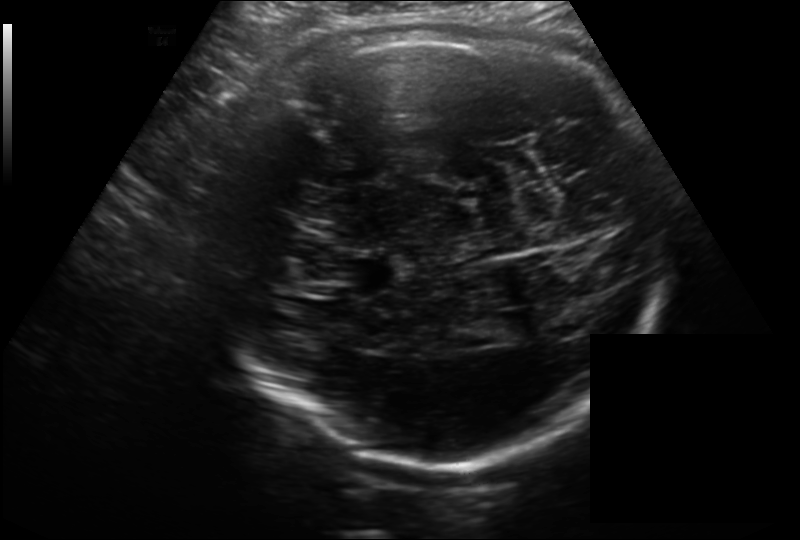
Fetal head ultrasound. Image width: 171.5 mm. Locate the fetal head.

Head: [218,16,664,459]